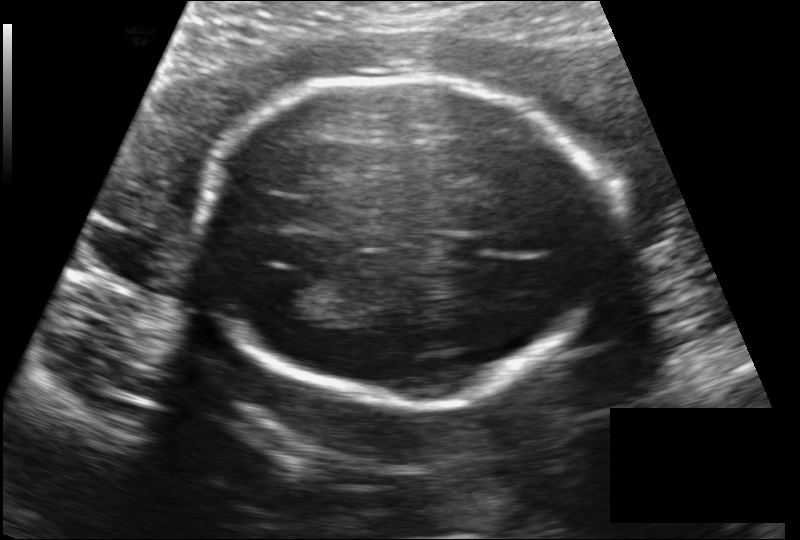
In this fetal head ultrasound, give the bounding box of the fetal head. Image width: 119.2 mm.

[199,73,598,402]